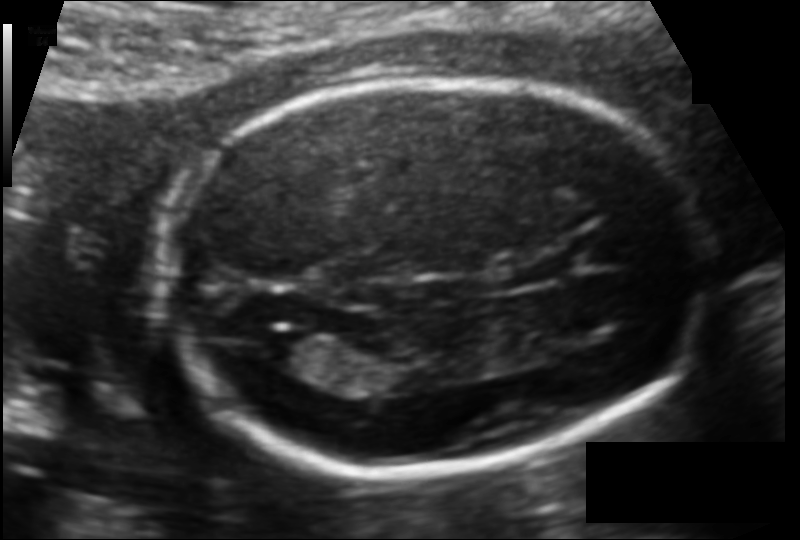
In this fetal head ultrasound, give bounding boxes for the head outline, cavum septum pellucidum (CSP), and lateral ventricle (LV), where visible. Image width: 87.1 mm.

Head: [158,78,704,472]
CSP: [513,254,564,287]
Lateral ventricle: [254,331,324,367]